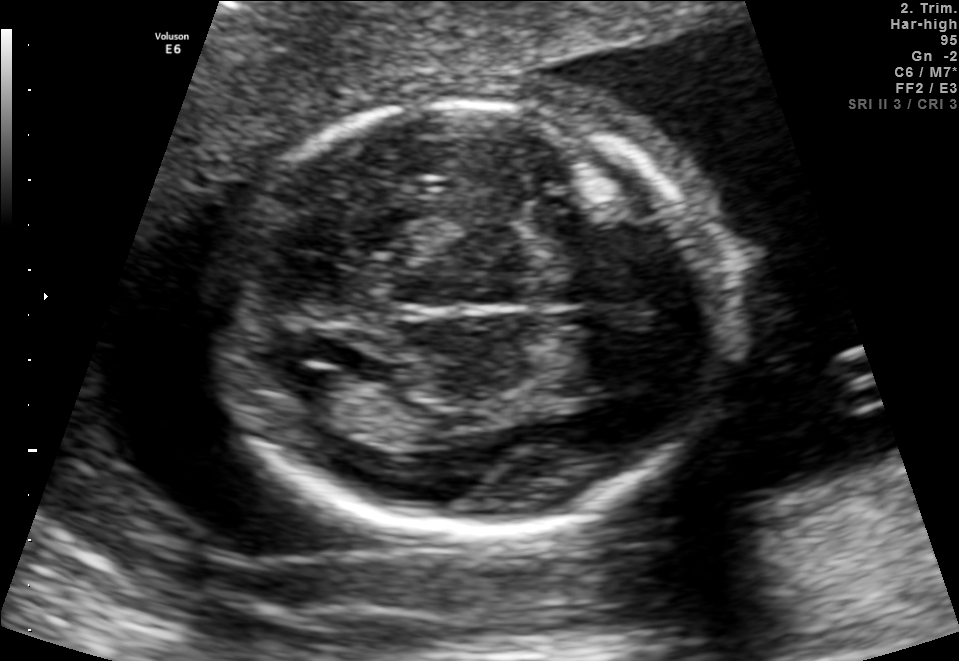
Fetal brain, trans-ventricular plane. Give [x1,y1,x2,y2] bounding boxes for each visible structure among: fetal head, CSP, LV.

Head: [203,92,726,543]